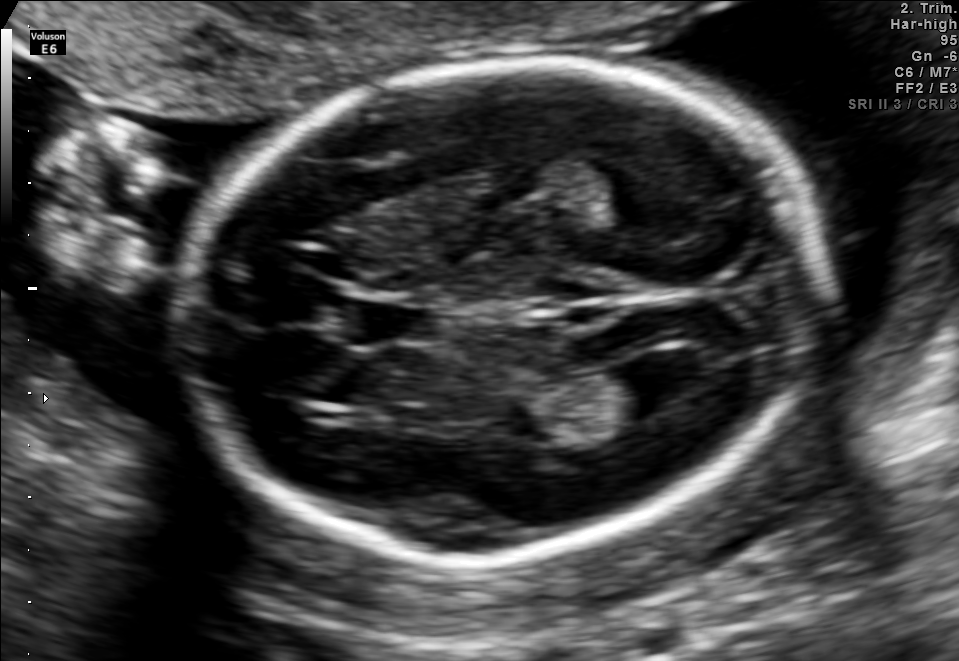
Fetal brain, trans-ventricular plane. Locate the fetal head and, if visible, the cavum septum pellucidum (CSP) and lateral ventricle (LV). Give bounding boxes as [x1,y1,x2,y2].

Head: [167,46,844,571]
CSP: [346,302,441,344]
Lateral ventricle: [605,333,717,424]